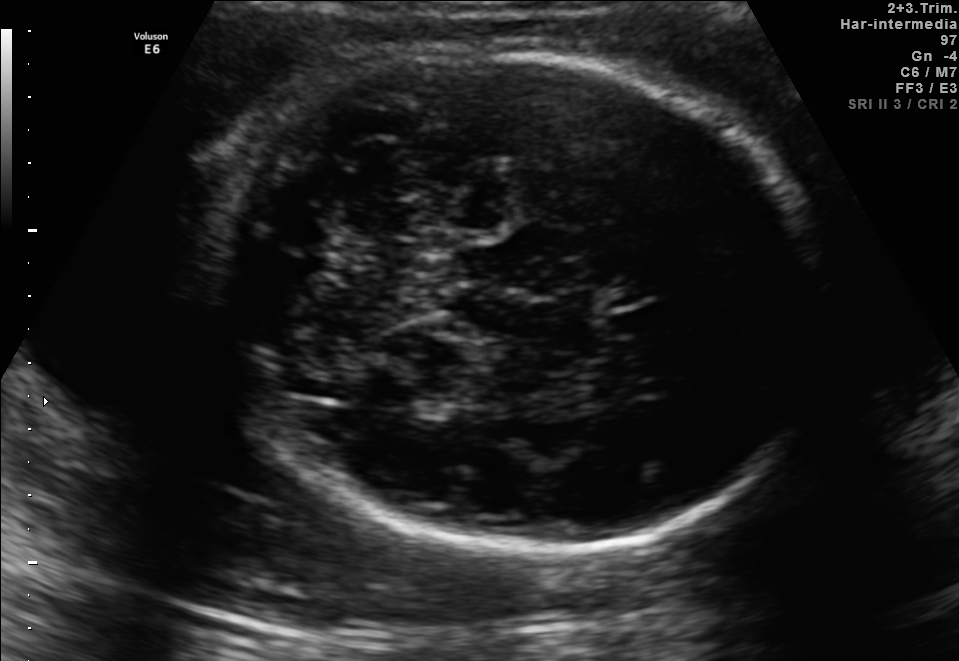
Fetal brain, trans-cerebellum plane. Locate the fetal head.

Head: [220,53,823,552]